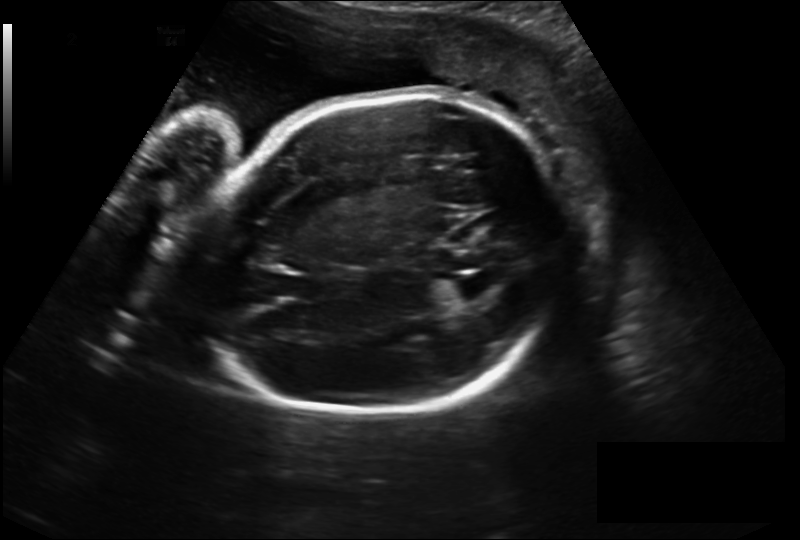
In this fetal head ultrasound, give the bounding box of the fetal head. Image width: 184.2 mm.

[194,97,566,417]